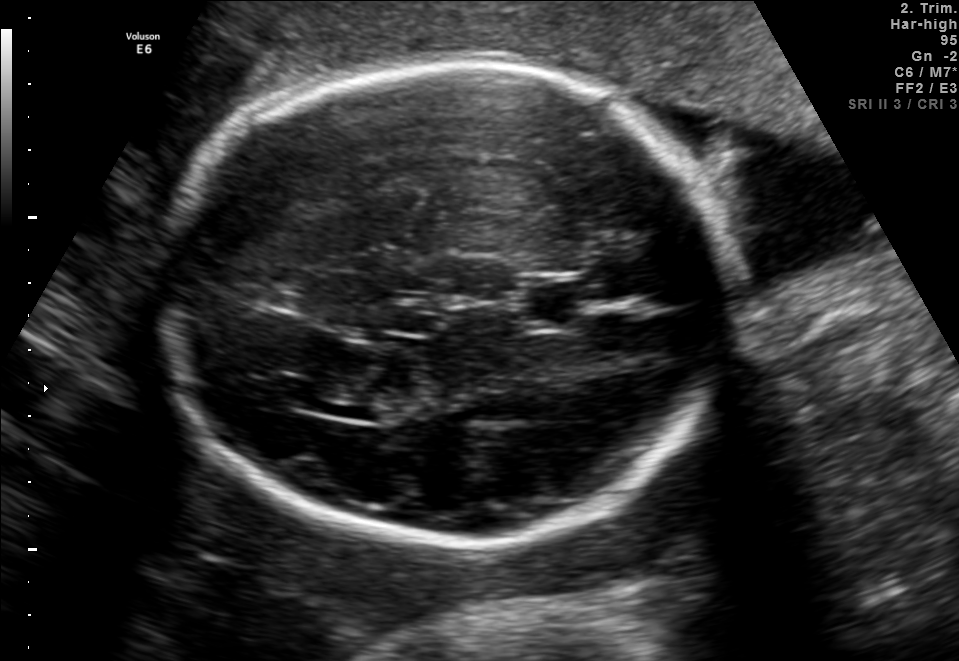
Fetal brain, trans-thalamic plane. Locate the cavum septum pellucidum.

CSP: [522,280,583,327]